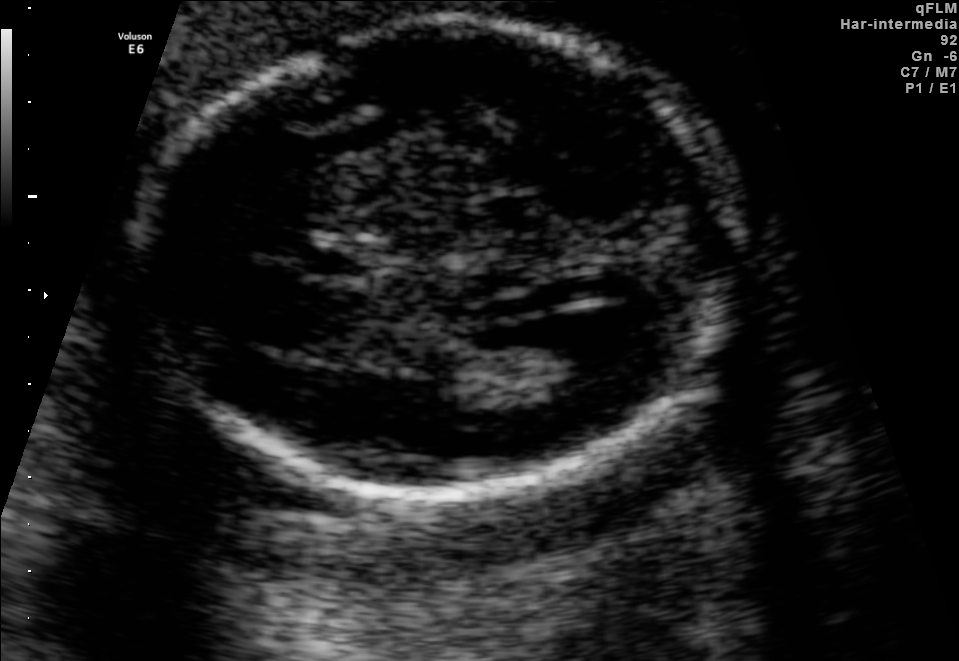
Fetal brain, trans-ventricular plane. Locate the fetal head.

Head: [130,7,745,498]